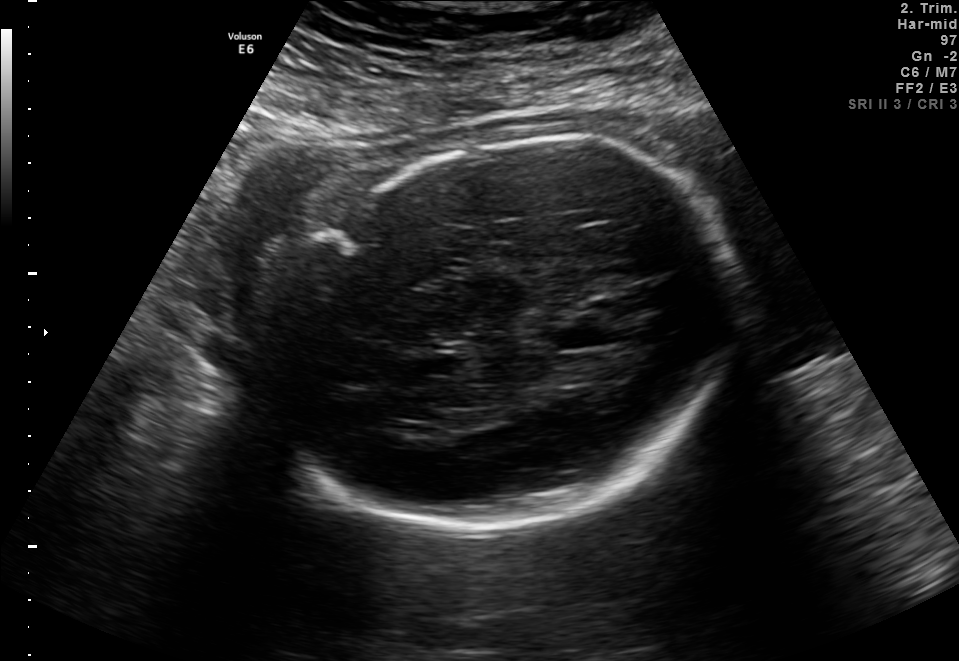
In this fetal brain, trans-thalamic plane, give the bounding box of the fetal head.

[256,135,745,536]